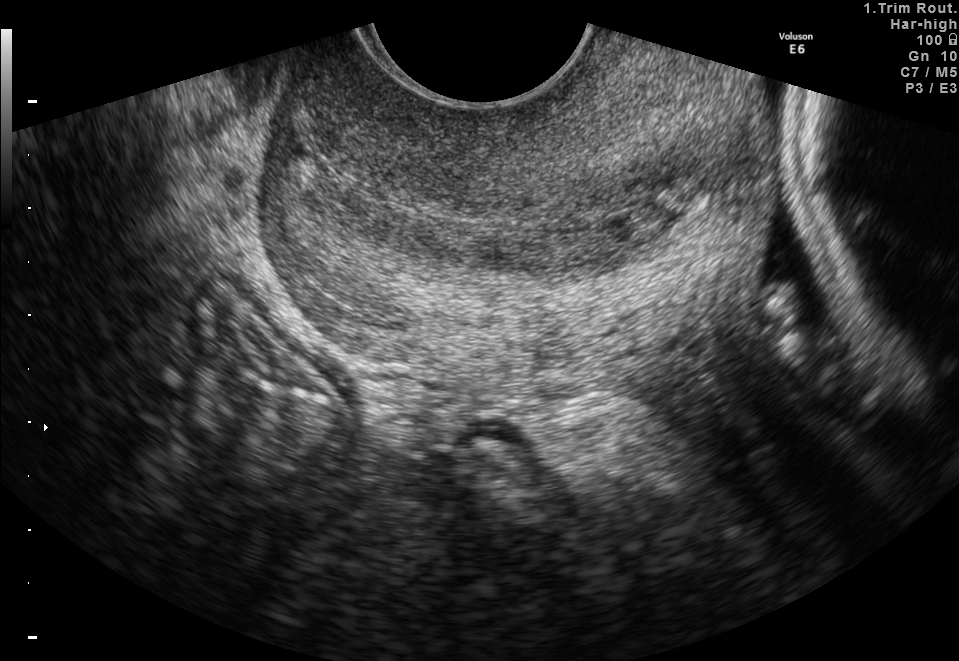
Which standard ultrasound plane is shown: fetal abdomen, fetal brain, fetal femur, fetal thorax, maternal cervix, or other? If it's fetal brain and one of the three standard brain planes (trans-thalamic, trans-cerebellum, trans-ventricular), name which.

Maternal cervix